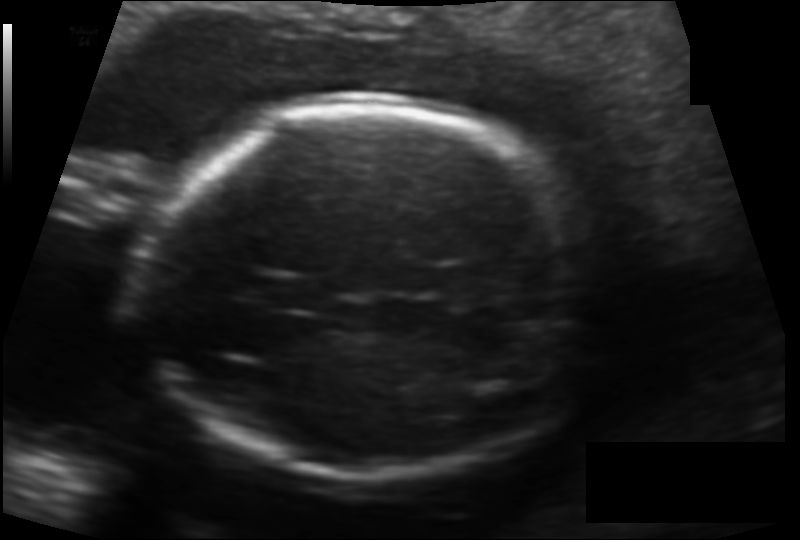
Fetal head ultrasound. Image width: 105.8 mm. Locate the fetal head and, if visible, the cavum septum pellucidum (CSP) and lateral ventricle (LV). Give bounding boxes as [x1,y1,x2,y2].

Head: [143,101,593,483]